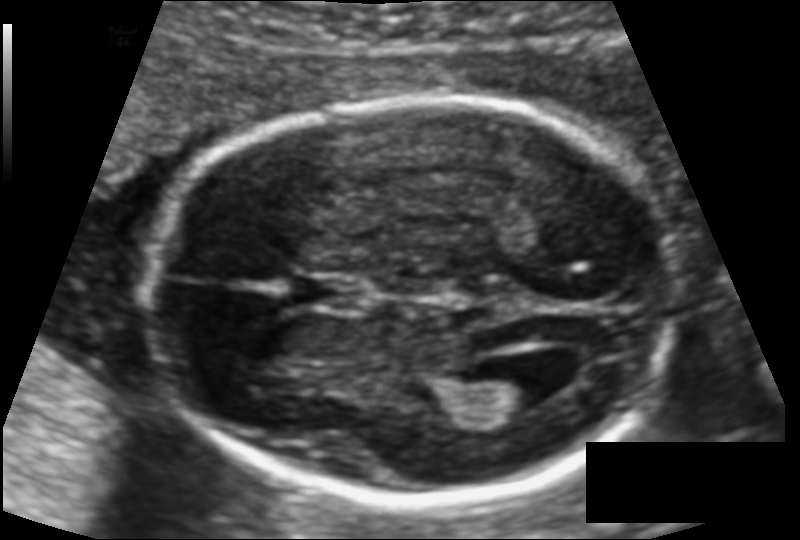
Measure the fetal head circumference shown in this ultrasound image. Image width: 90.3 mm.

Head circumference: 172.1 mm.